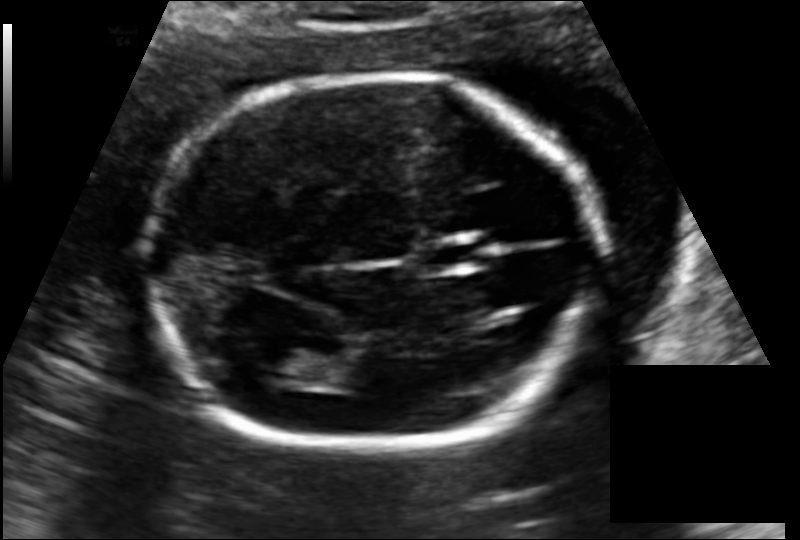
Measure the fetal head circumference shown in this ultrasound image. Image width: 101.6 mm.

Head circumference: 170.5 mm.